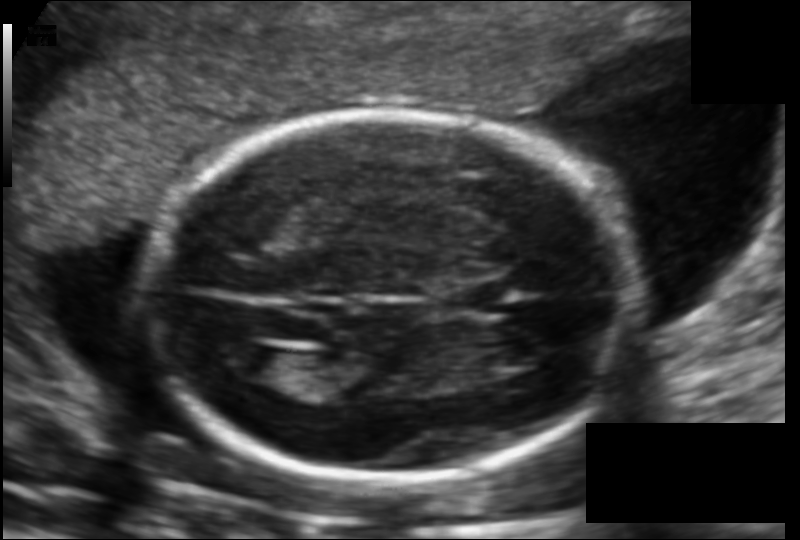
Fetal head ultrasound. Image width: 98.4 mm. Where is the lateral ventricle?

Lateral ventricle bounding box: [215,336,286,387]